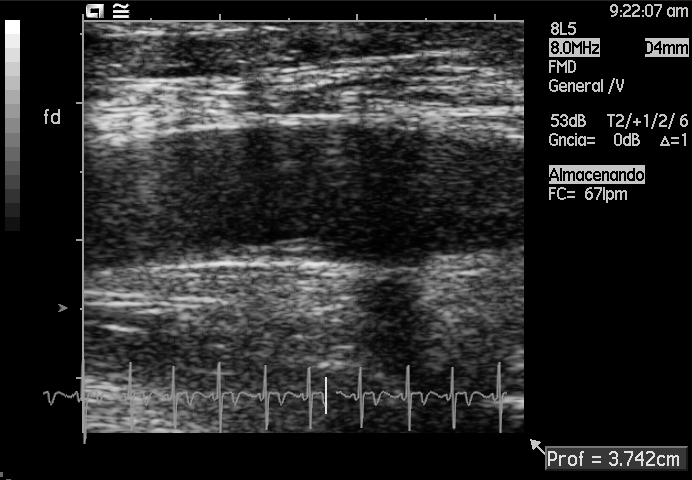
Classify this ultrasound image as one of these — fetal abdomen, fetal brain, fetal femur, fetal thorax, maternal cervix, or other. If it's fetal brain and one of the three standard brain planes (trans-thalamic, trans-cerebellum, trans-ventricular), name which.

Other